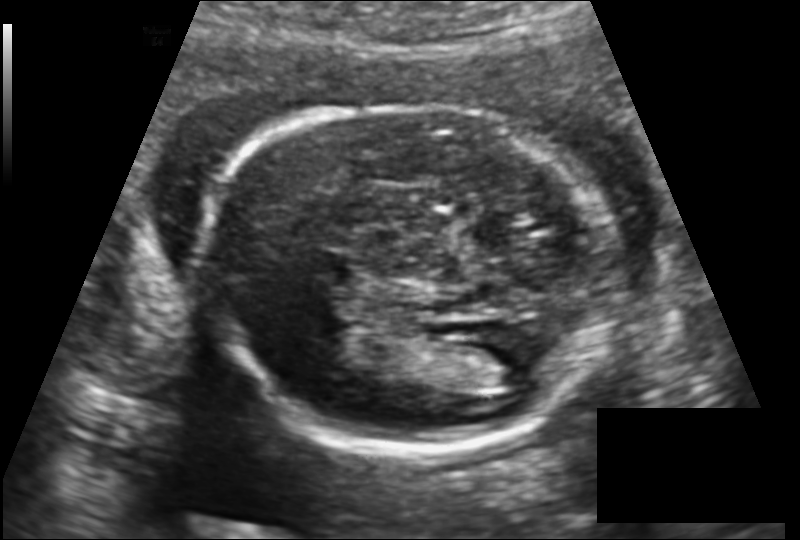
In this fetal head ultrasound, give bounding boxes for the head outline, cavum septum pellucidum (CSP), and lateral ventricle (LV), where visible. Image width: 111.5 mm.

Head: [204,105,616,452]